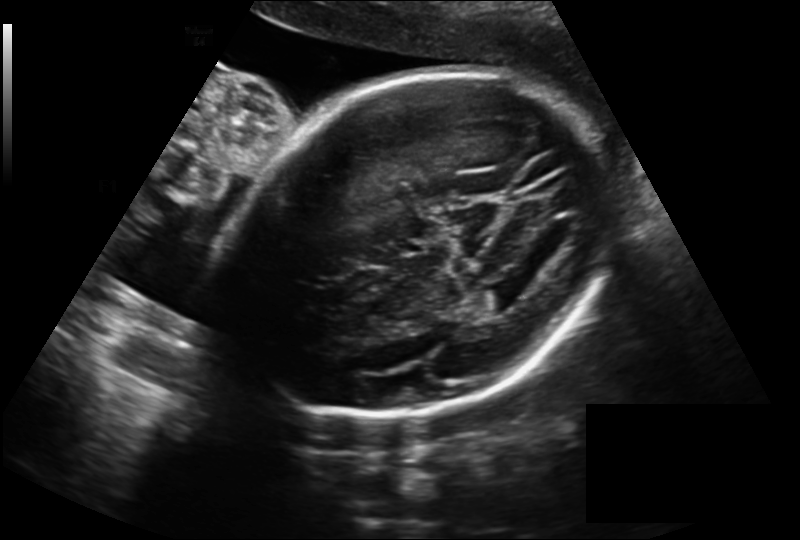
Fetal head ultrasound. Image width: 179.9 mm. Locate the fetal head.

Head: [227,74,613,419]